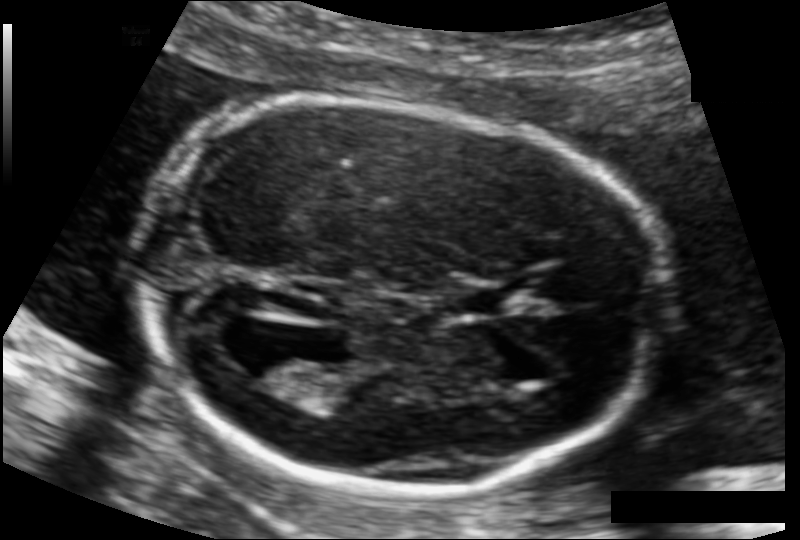
From this fetal ultrasound, estimate the head circumference (image width 85.7 mm).

Head circumference: 161.6 mm.